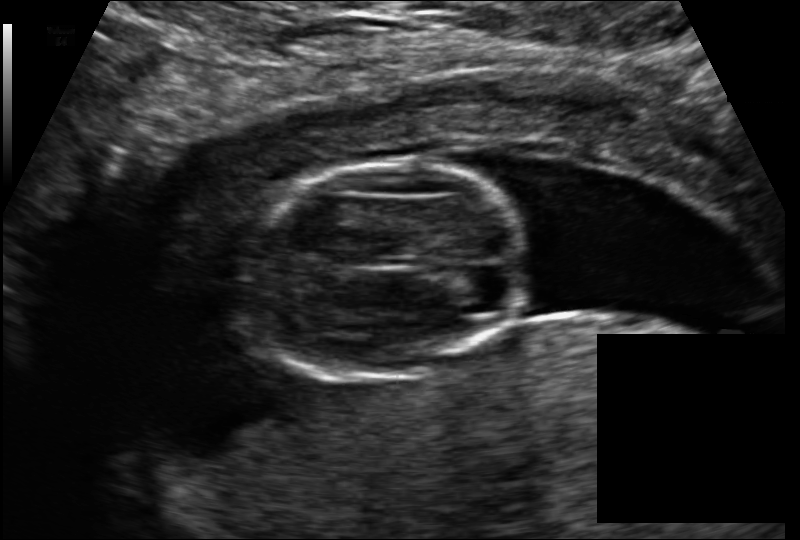
Fetal head ultrasound. Image width: 91.0 mm. Locate the fetal head and, if visible, the cavum septum pellucidum (CSP) and lateral ventricle (LV). Give bounding boxes as [x1,y1,x2,y2].

Head: [244,162,524,378]